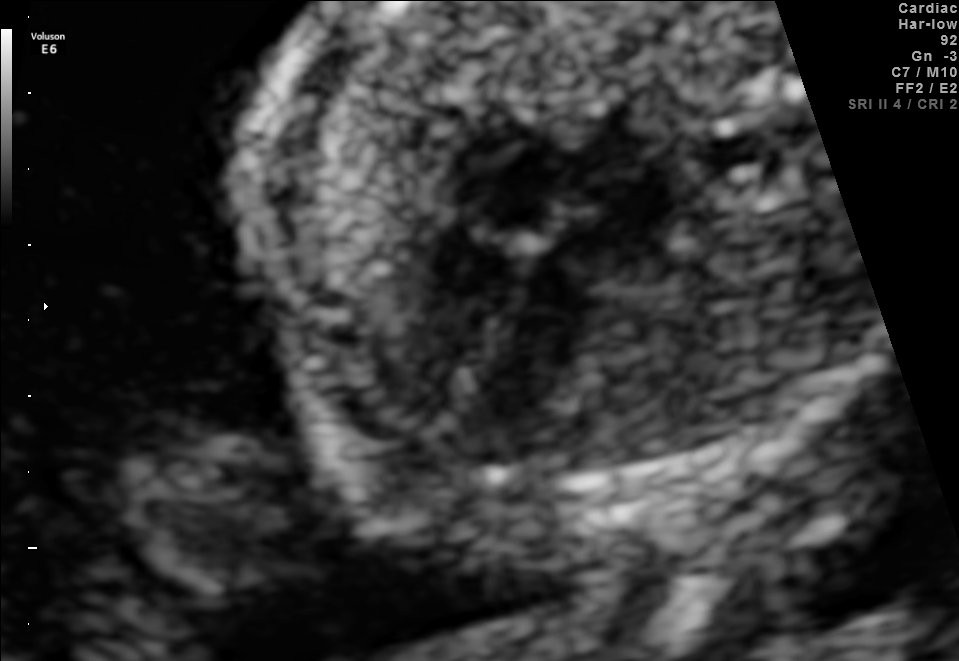
This is a 2D ultrasound frame. Does it show fetal abdomen, fetal brain, fetal femur, fetal thorax, maternal cervix, or other? If it's fetal brain and one of the three standard brain planes (trans-thalamic, trans-cerebellum, trans-ventricular), name which.

Fetal thorax